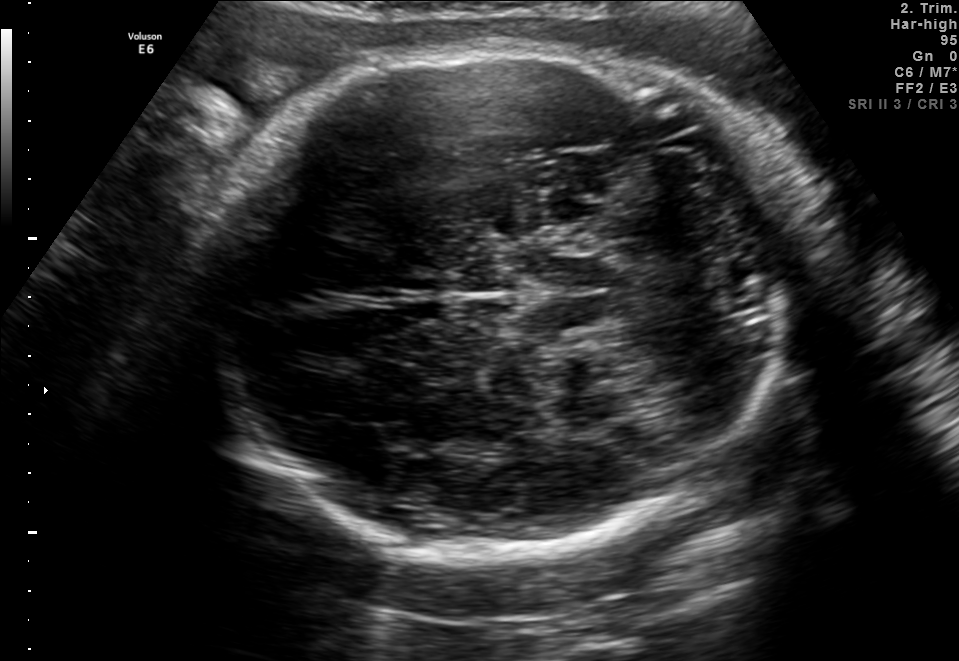
Fetal brain, trans-thalamic plane. Locate the fetal head and, if visible, the cavum septum pellucidum (CSP) and lateral ventricle (LV). Give bounding boxes as [x1,y1,x2,y2].

Head: [204,50,785,555]